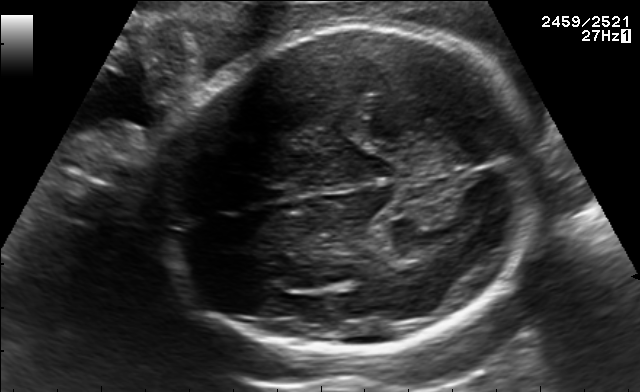
Fetal brain, trans-thalamic plane. Locate the fetal head.

Head: [163,23,536,355]